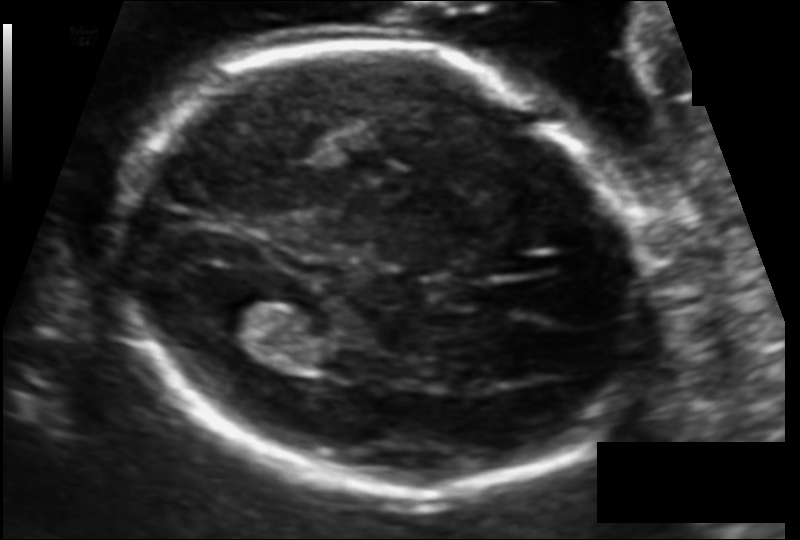
Estimate the fetal head circumference from this 2D ultrasound.

Head circumference: 184.3 mm (image width 92.8 mm).